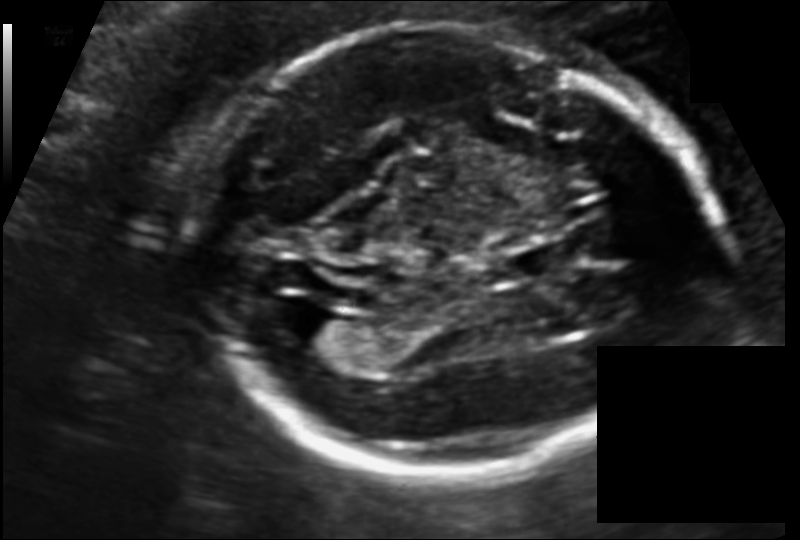
Estimate the fetal head circumference from this 2D ultrasound. Image width: 94.5 mm.

Head circumference: 184.6 mm.